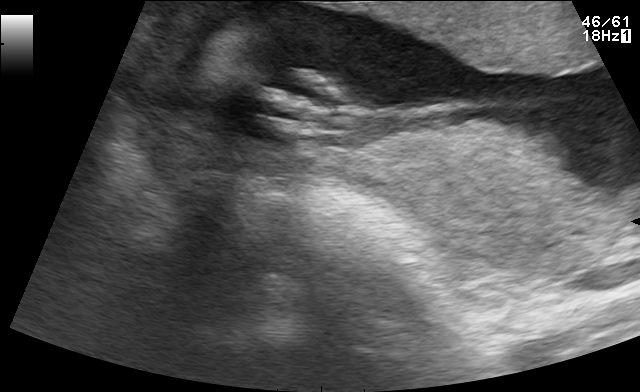
Identify the standard plane in this ultrasound image: fetal abdomen, fetal brain, fetal femur, fetal thorax, maternal cervix, or other. If it's fetal brain and one of the three standard brain planes (trans-thalamic, trans-cerebellum, trans-ventricular), name which.

Other